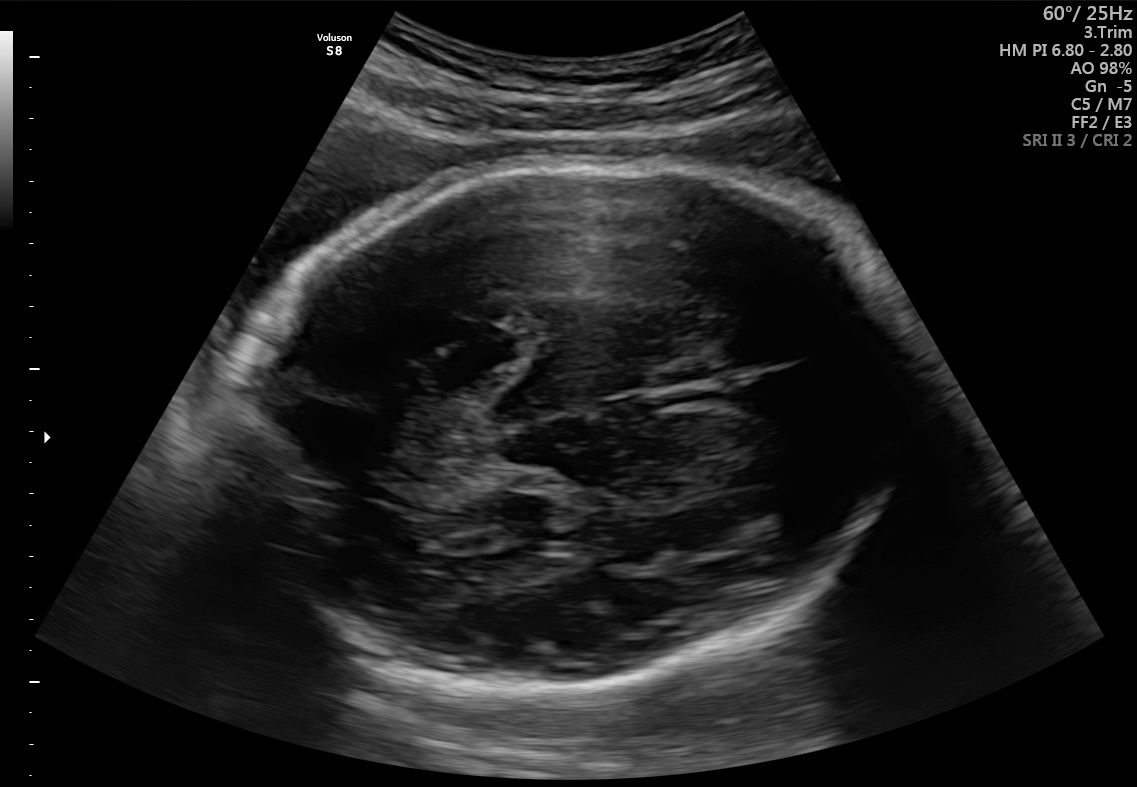
Identify the standard plane in this ultrasound image: fetal abdomen, fetal brain, fetal femur, fetal thorax, maternal cervix, or other. If it's fetal brain and one of the three standard brain planes (trans-thalamic, trans-cerebellum, trans-ventricular), name which.

Fetal brain (trans-thalamic plane)